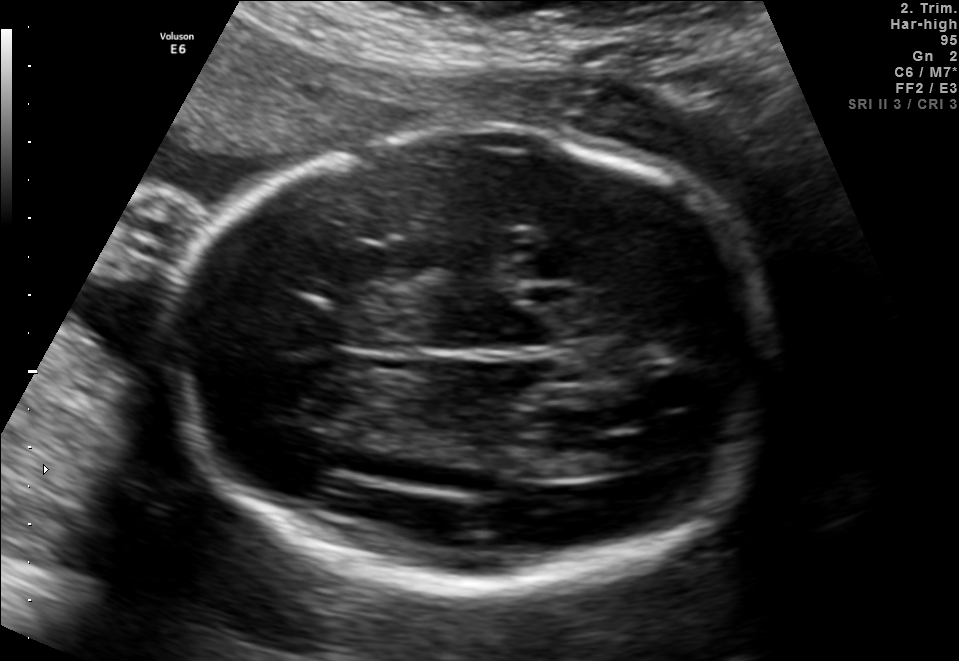
Fetal brain, trans-thalamic plane. Where is the fetal head?

Head bounding box: [160,127,787,594]